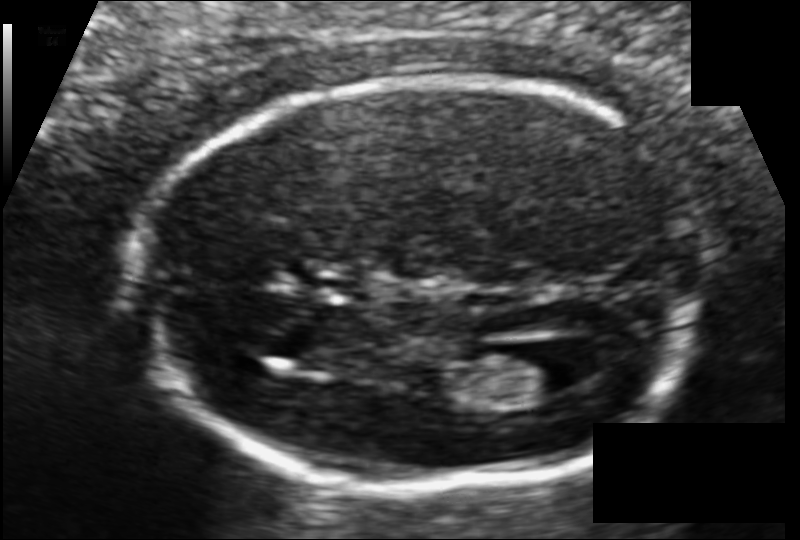
Fetal head ultrasound. Image width: 83.6 mm. Locate the lateral ventricle.

Lateral ventricle: [493,336,589,405]